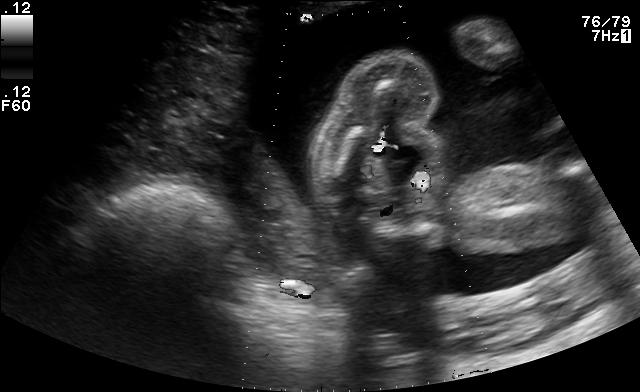
This is a 2D ultrasound frame. Does it show fetal abdomen, fetal brain, fetal femur, fetal thorax, maternal cervix, or other? If it's fetal brain and one of the three standard brain planes (trans-thalamic, trans-cerebellum, trans-ventricular), name which.

Other